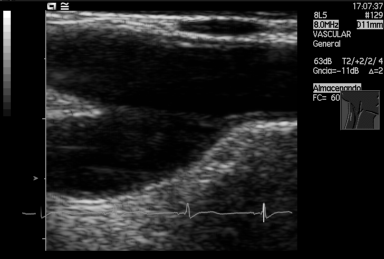
Identify the standard plane in this ultrasound image: fetal abdomen, fetal brain, fetal femur, fetal thorax, maternal cervix, or other. If it's fetal brain and one of the three standard brain planes (trans-thalamic, trans-cerebellum, trans-ventricular), name which.

Other